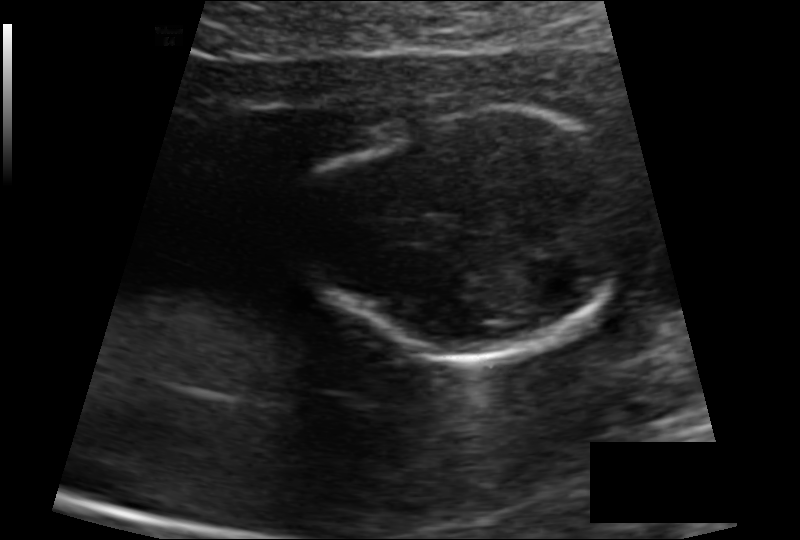
In this fetal head ultrasound, give bounding boxes for the head outline, cavum septum pellucidum (CSP), and lateral ventricle (LV), where visible. Image width: 87.9 mm.

Head: [304,108,633,357]